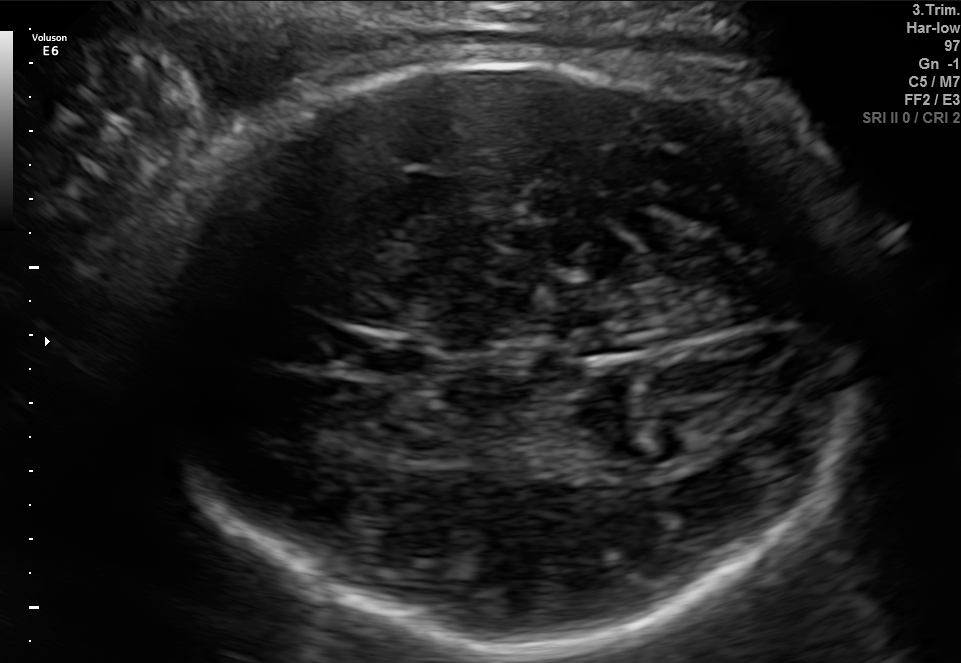
In this fetal brain, trans-thalamic plane, give the bounding box of the fetal head.

[153,61,856,652]